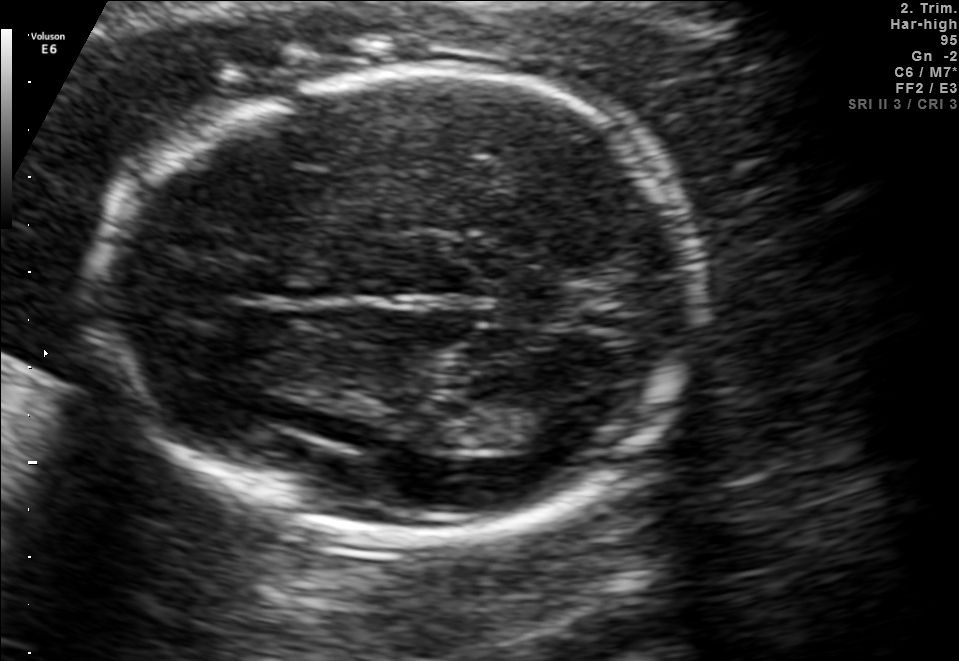
In this fetal brain, trans-thalamic plane, give the bounding box of the lateral ventricle.

[492,400,586,455]